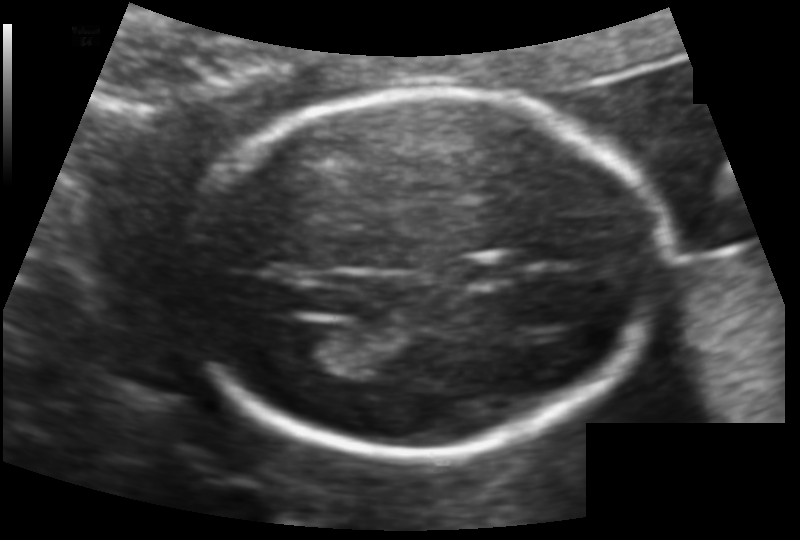
Fetal head ultrasound. Image width: 90.1 mm. Where is the lateral ventricle?

Lateral ventricle bounding box: [276,318,351,371]